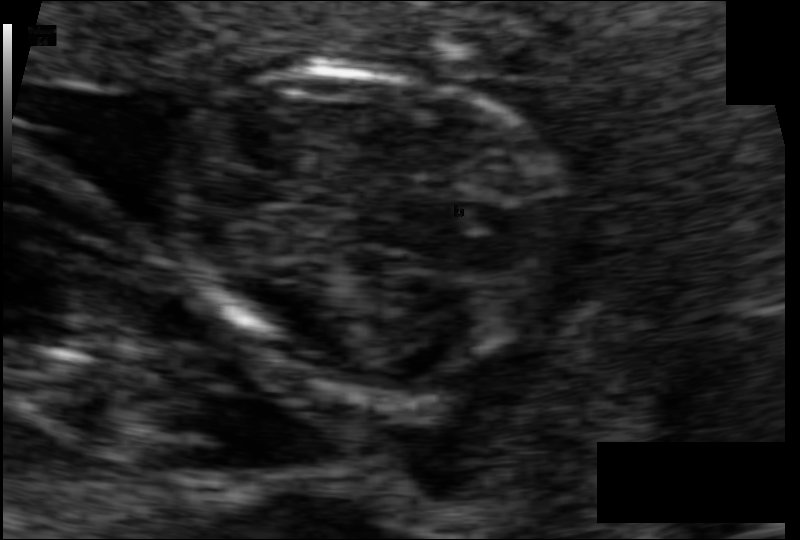
Estimate the fetal head circumference from this 2D ultrasound.

Head circumference: 71.9 mm (image width 48.5 mm).